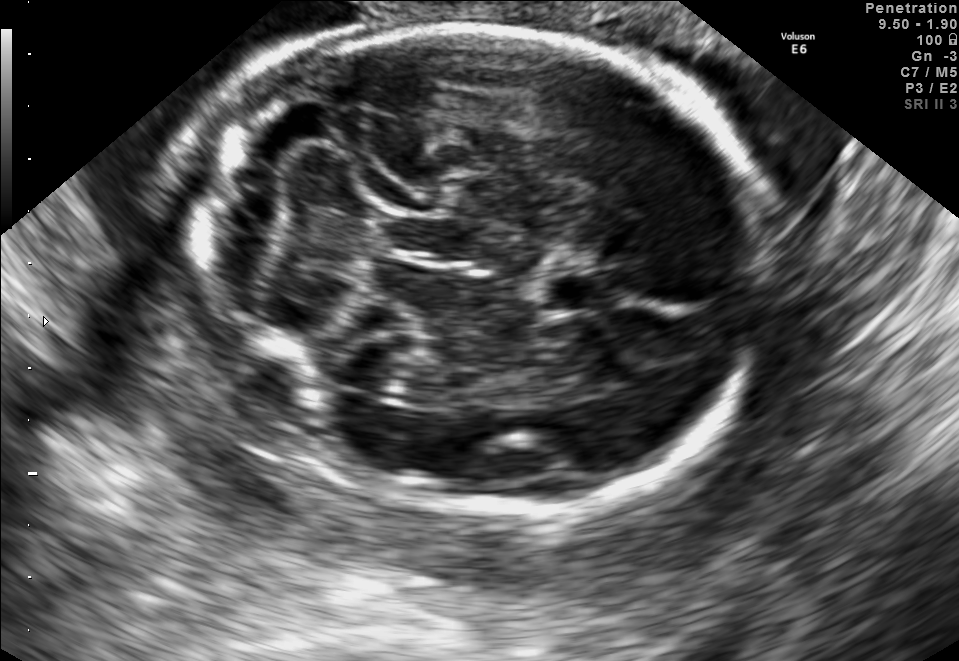
Fetal brain, trans-cerebellum plane. Locate the fetal head and, if visible, the cavum septum pellucidum (CSP) and lateral ventricle (LV). Give bounding boxes as [x1,y1,x2,y2].

Head: [189,29,768,514]
CSP: [535,267,625,317]